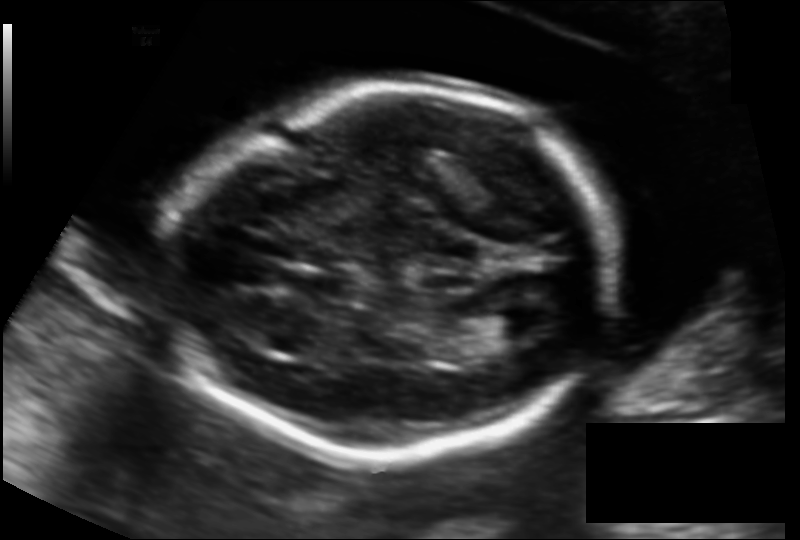
In this fetal head ultrasound, give the bounding box of the fetal head. Image width: 105.0 mm.

[168,85,612,460]